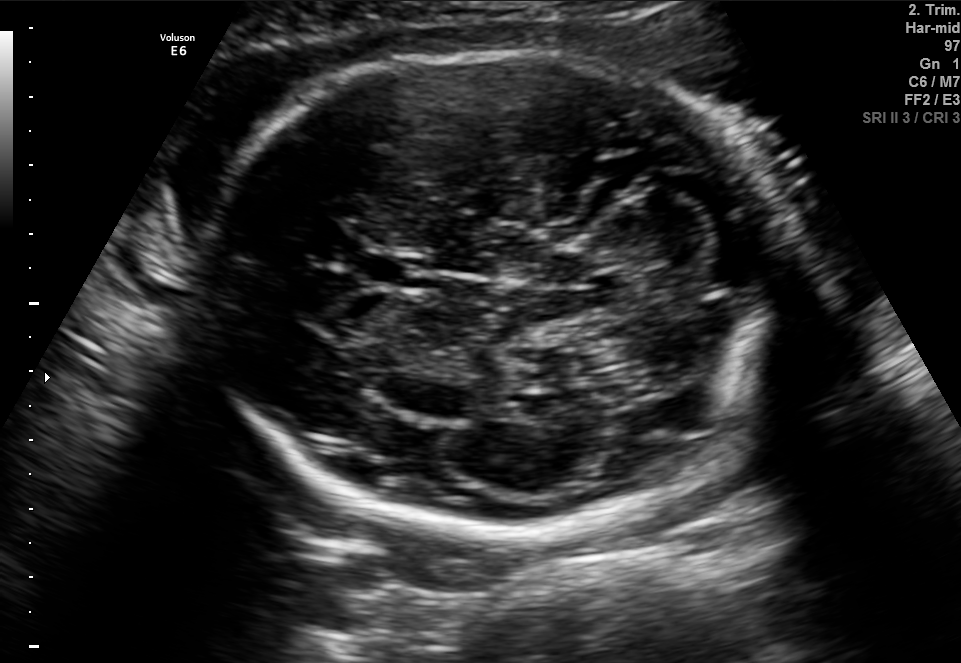
Fetal brain, trans-cerebellum plane. Where is the fetal head?

Head bounding box: [207,53,786,530]